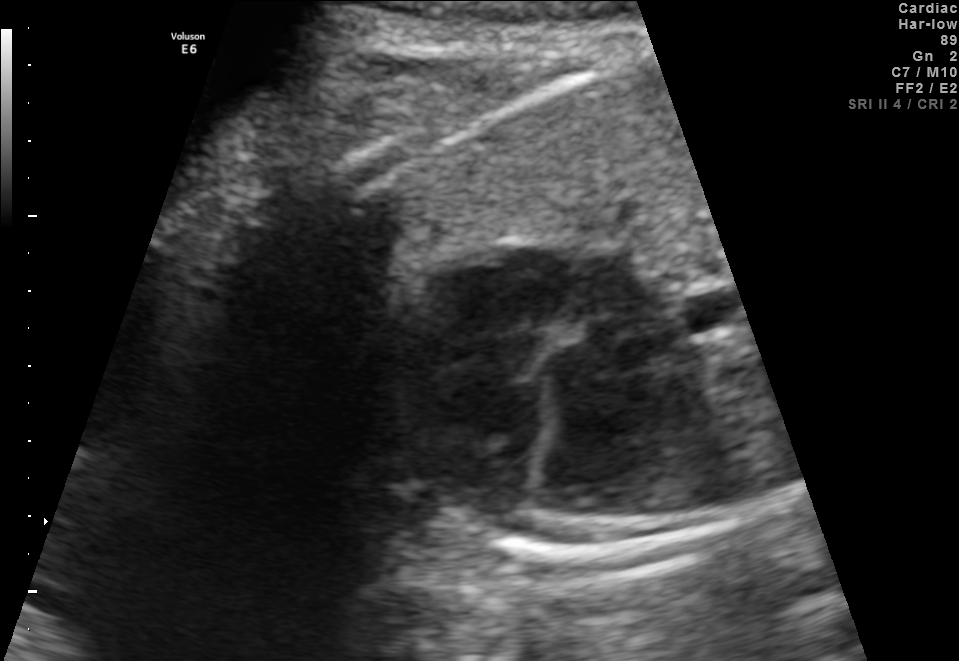
Classify this ultrasound image as one of these — fetal abdomen, fetal brain, fetal femur, fetal thorax, maternal cervix, or other. If it's fetal brain and one of the three standard brain planes (trans-thalamic, trans-cerebellum, trans-ventricular), name which.

Fetal thorax